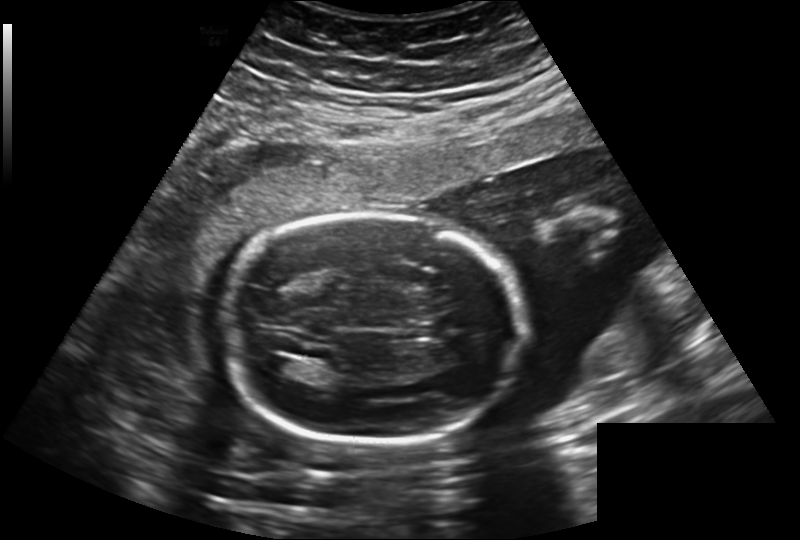
Estimate the fetal head circumference from this 2D ultrasound.

Head circumference: 205.7 mm (image width 192.6 mm).